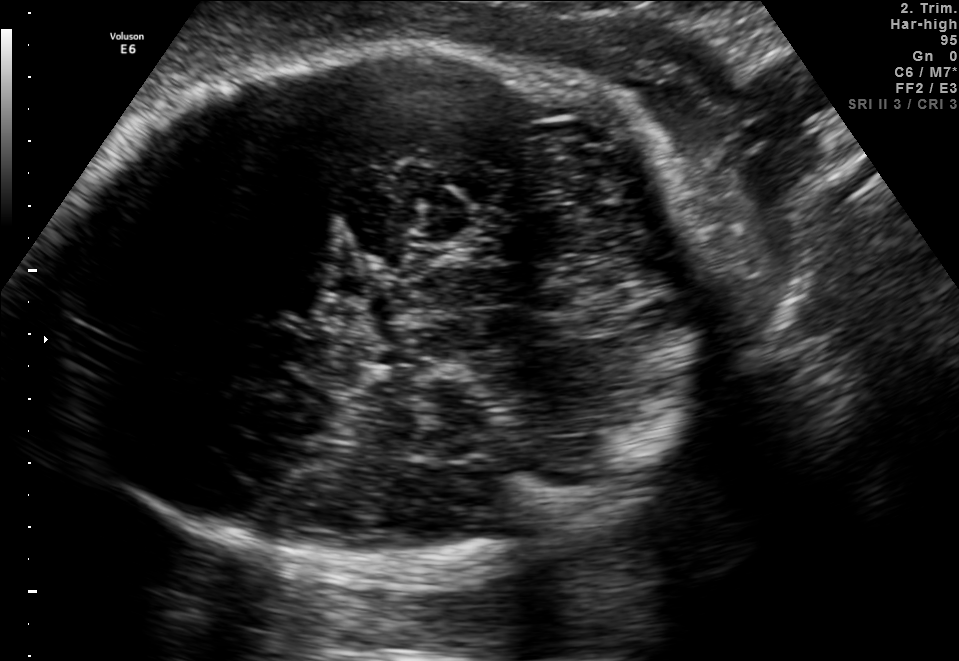
Fetal brain, trans-thalamic plane. Locate the fetal head and, if visible, the cavum septum pellucidum (CSP) and lateral ventricle (LV). Give bounding boxes as [x1,y1,x2,y2].

Head: [57,44,700,565]